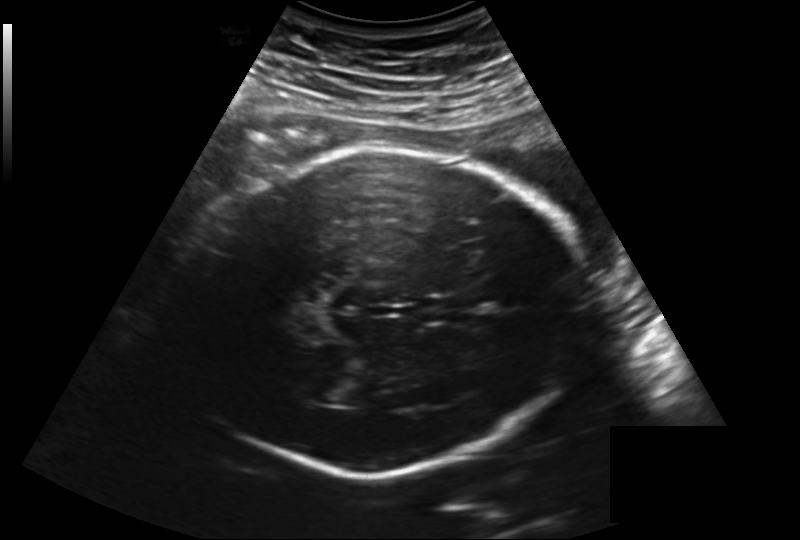
Fetal head ultrasound. Image width: 175.2 mm. Where is the lateral ventricle?

Lateral ventricle bounding box: [305,373,352,402]